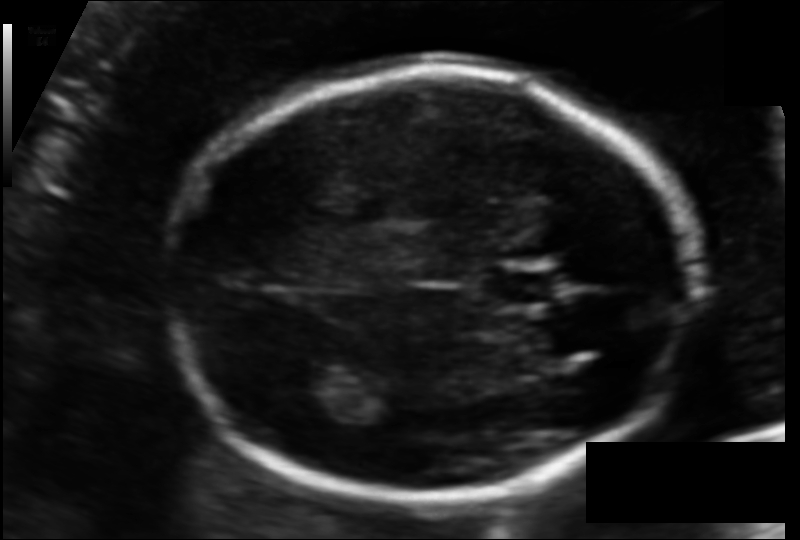
Fetal head ultrasound. Image width: 86.2 mm. Locate the cavum septum pellucidum.

CSP: [489,268,561,306]